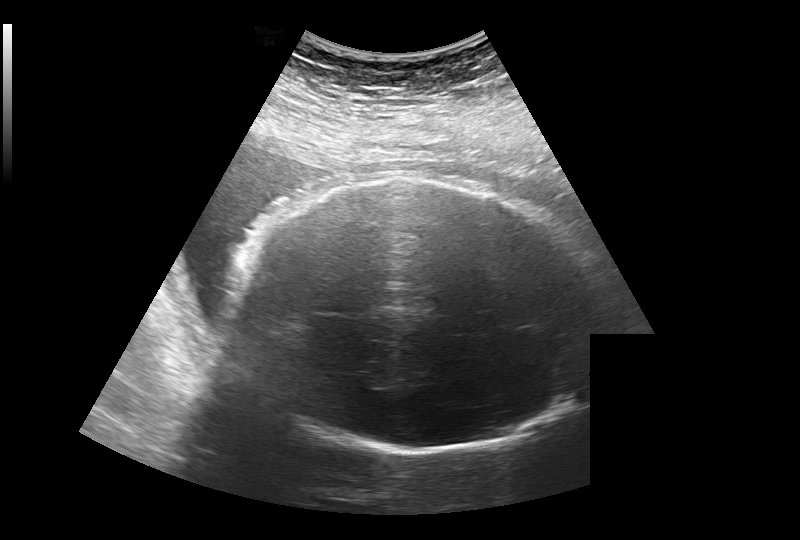
Fetal head ultrasound. Image width: 246.2 mm. Give [x1,y1,x2,y2] bounding boxes for each visible structure among: fetal head, CSP, LV.

Head: [225,179,606,453]